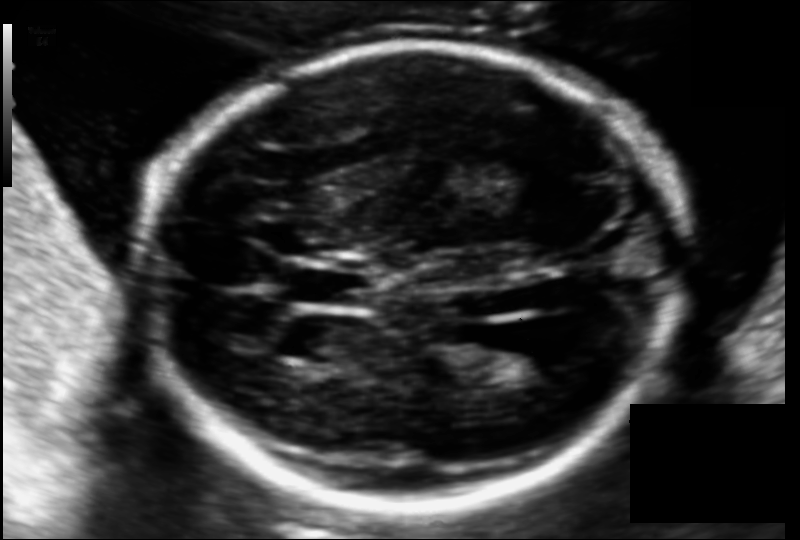
Fetal head ultrasound. Image width: 94.4 mm. Where is the lateral ventricle?

Lateral ventricle bounding box: [470,330,560,388]